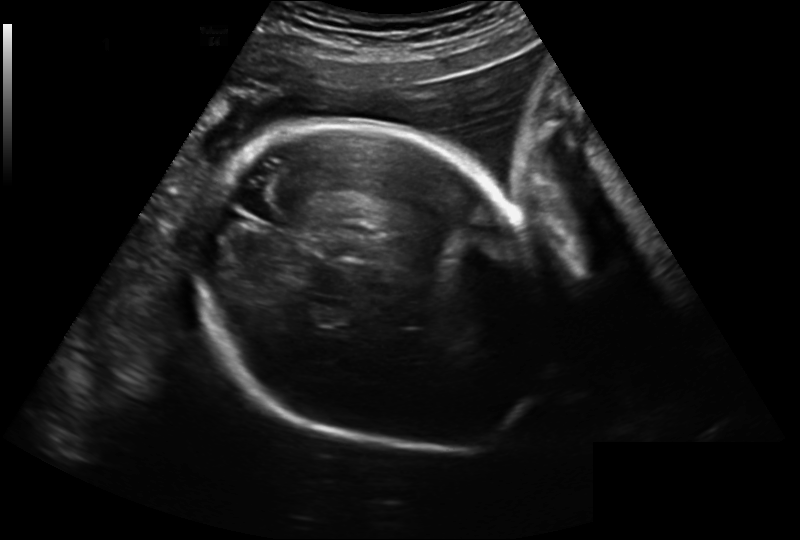
In this fetal head ultrasound, give the bounding box of the fetal head. Image width: 192.8 mm.

[199,119,552,453]